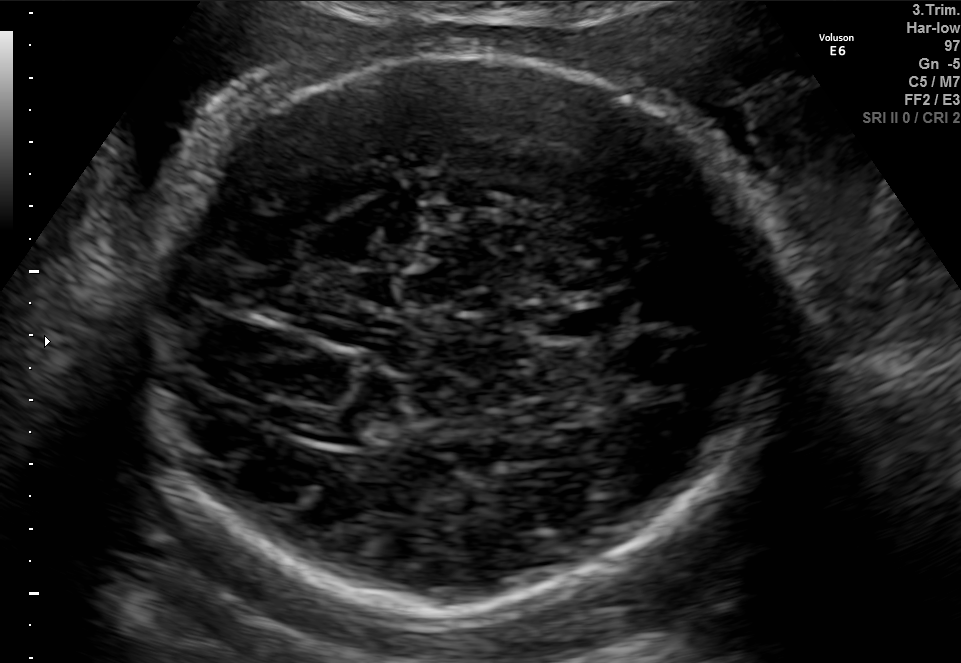
In this fetal brain, trans-thalamic plane, give the bounding box of the lateral ventricle.

[290,404,368,447]